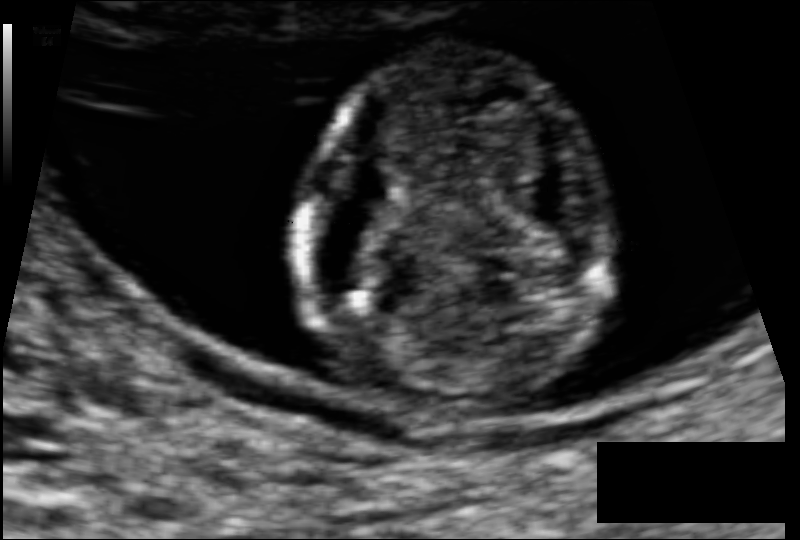
Fetal head ultrasound. Image width: 59.5 mm. Locate the fetal head and, if visible, the cavum septum pellucidum (CSP) and lateral ventricle (LV). Give bounding boxes as [x1,y1,x2,y2].

Head: [301,50,604,408]